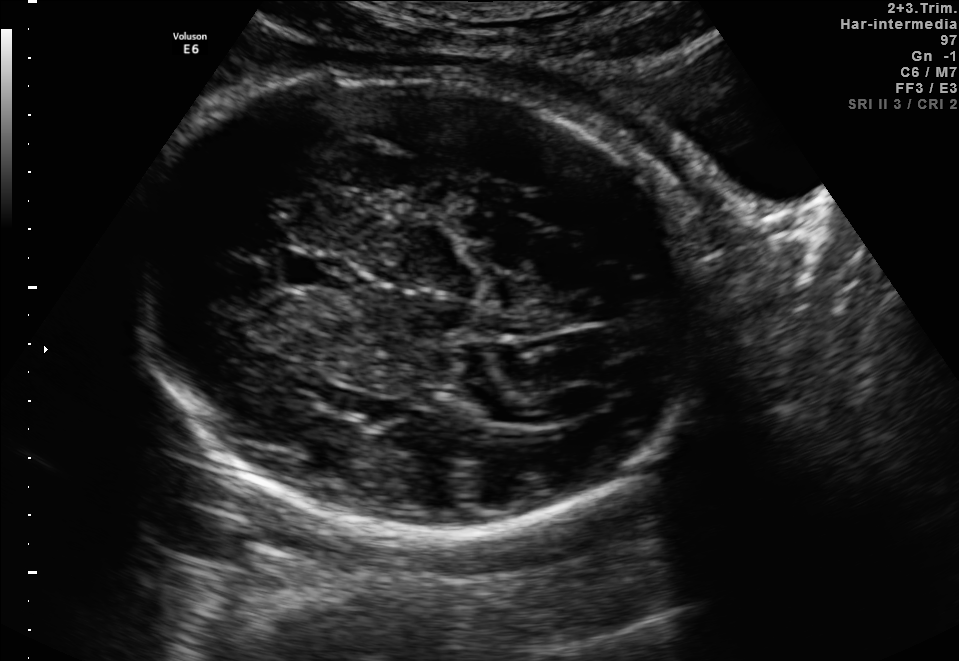
Fetal brain, trans-thalamic plane. Where is the cavum septum pellucidum?

CSP bounding box: [280,253,345,289]